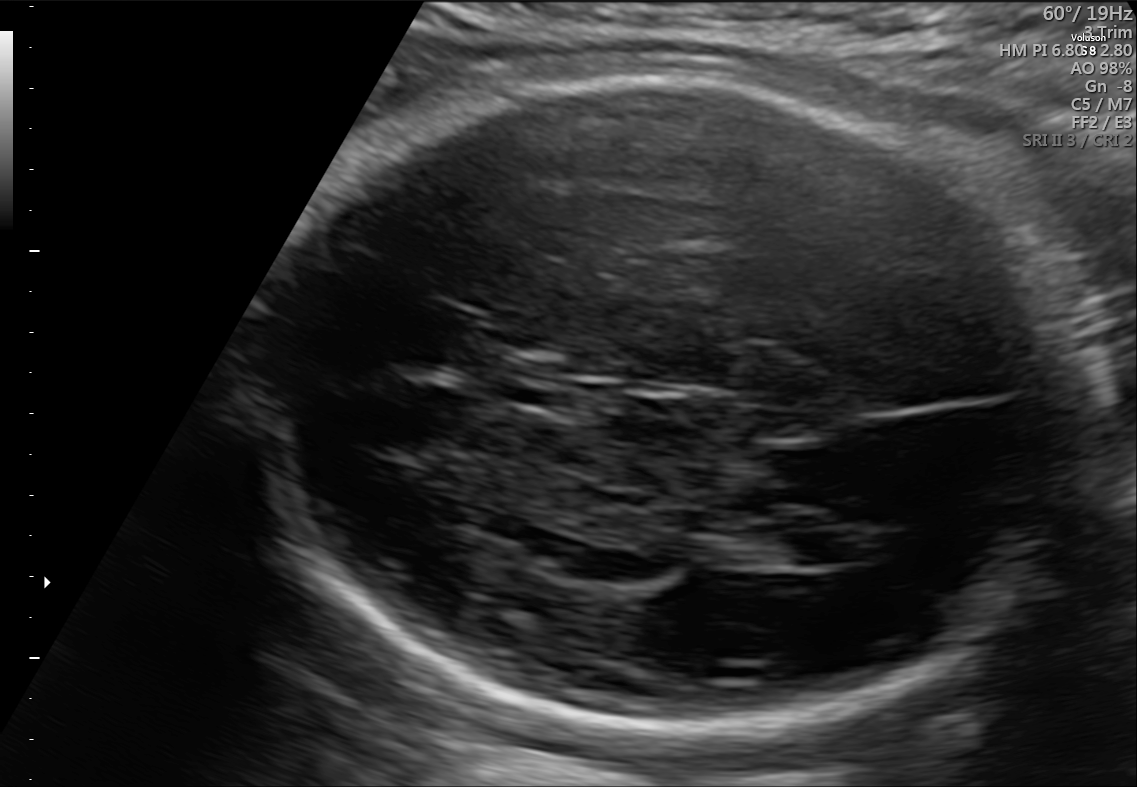
Fetal brain, trans-ventricular plane. Locate the cavum septum pellucidum.

CSP: [494,355,583,413]